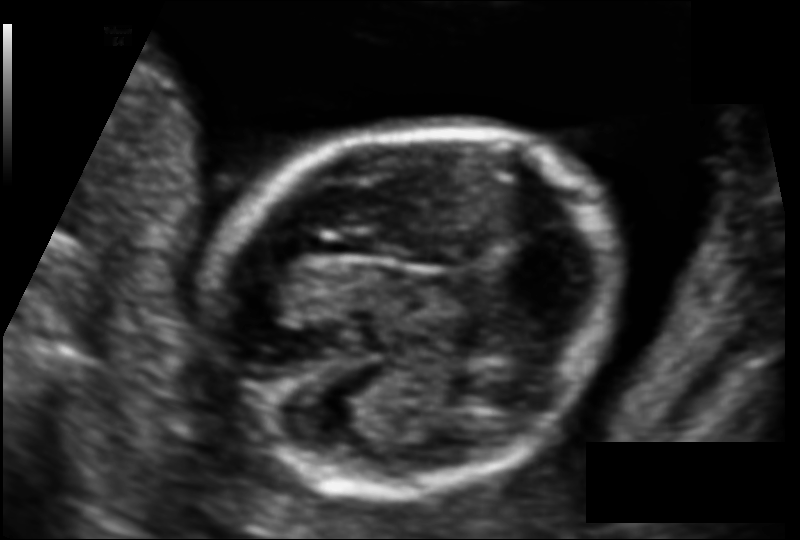
Estimate the fetal head circumference from this 2D ultrasound.

Head circumference: 123.4 mm (image width 79.2 mm).